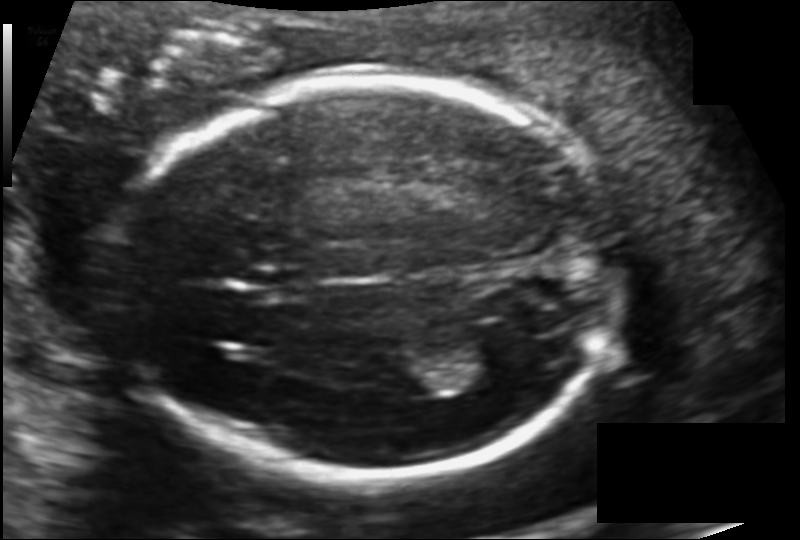
Fetal head ultrasound. Image width: 101.2 mm. Give [x1,y1,x2,y2] bounding boxes for each visible structure among: fetal head, CSP, LV.

Head: [122,80,620,478]